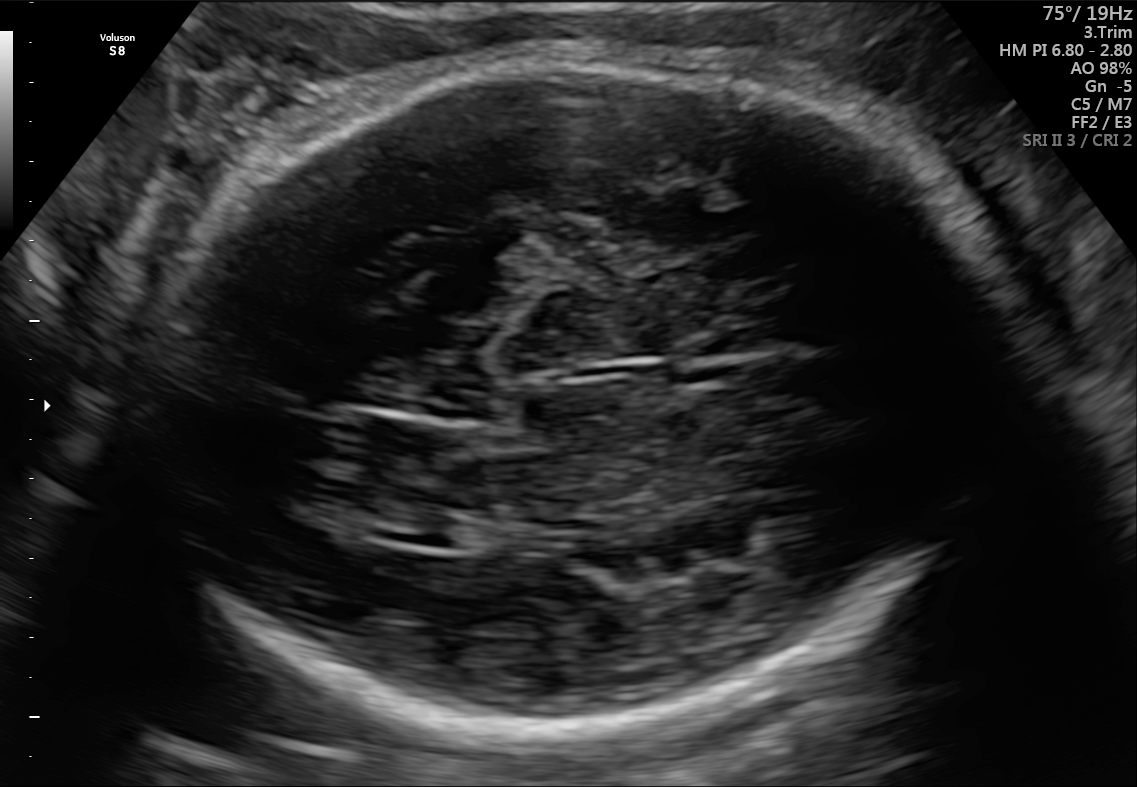
This is a 2D ultrasound frame. Does it show fetal abdomen, fetal brain, fetal femur, fetal thorax, maternal cervix, or other? If it's fetal brain and one of the three standard brain planes (trans-thalamic, trans-cerebellum, trans-ventricular), name which.

Fetal brain (trans-thalamic plane)